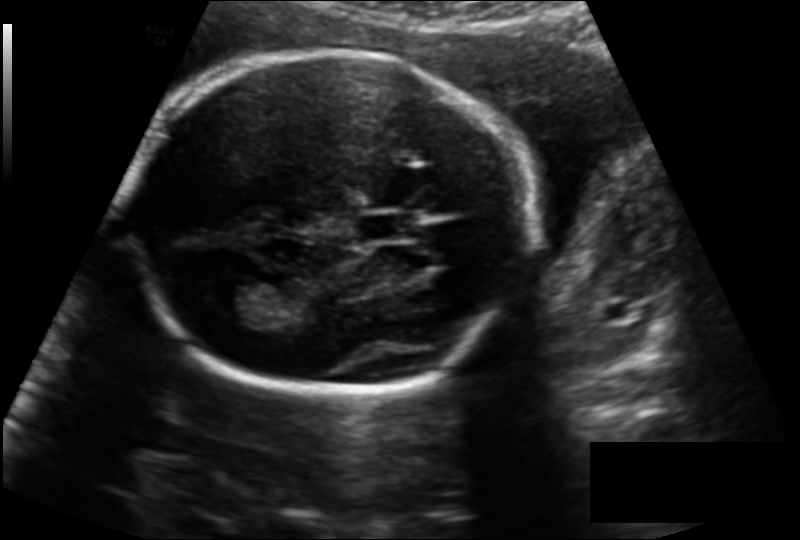
Estimate the fetal head circumference from this 2D ultrasound.

Head circumference: 185.1 mm (image width 122.1 mm).